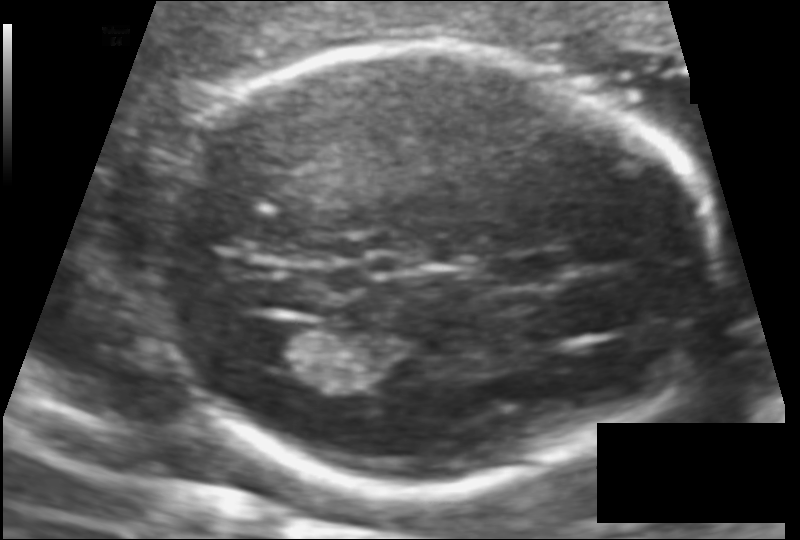
In this fetal head ultrasound, give the bounding box of the fetal head. Image width: 84.7 mm.

[151,48,717,489]